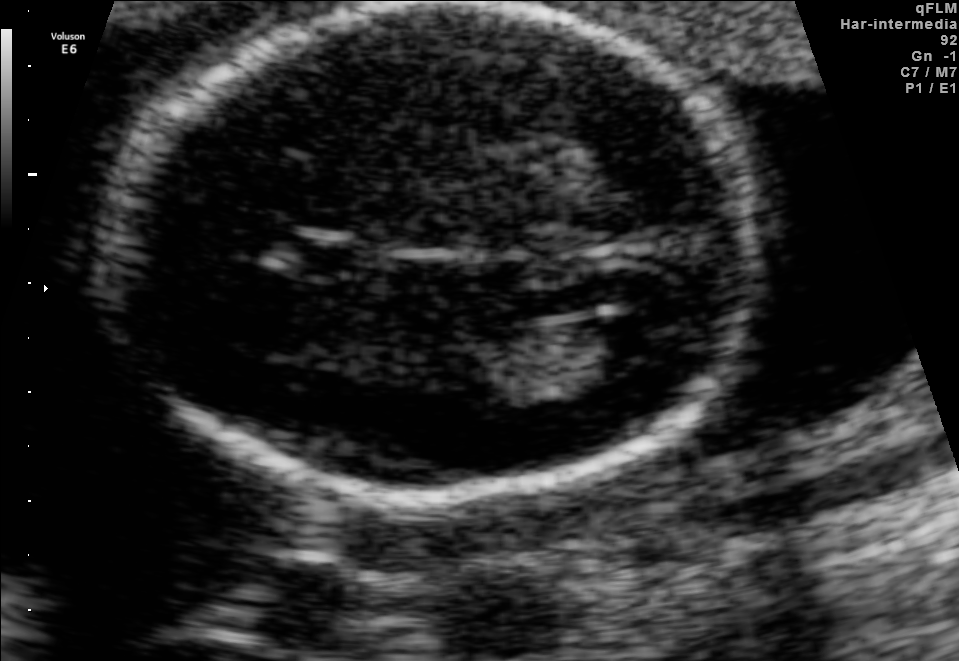
Fetal brain, trans-ventricular plane. Where is the fetal head?

Head bounding box: [92,3,771,512]